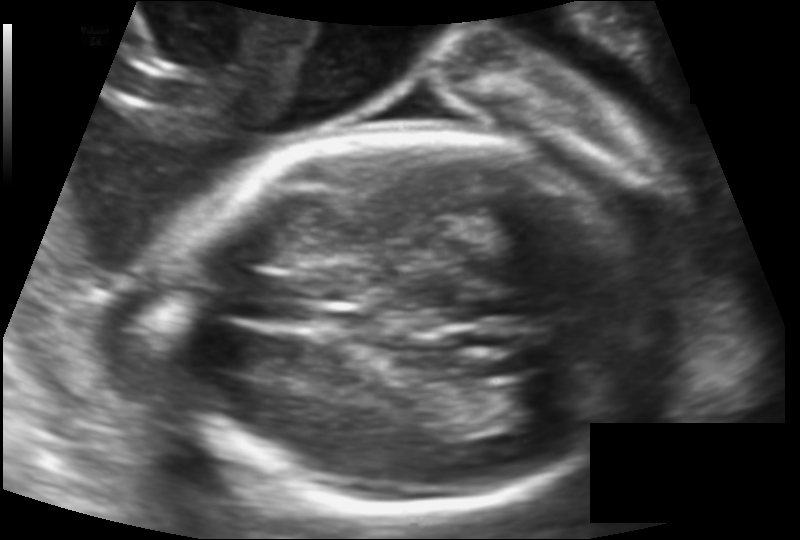
In this fetal head ultrasound, give the bounding box of the fetal head. Image width: 106.2 mm.

[170,129,655,515]